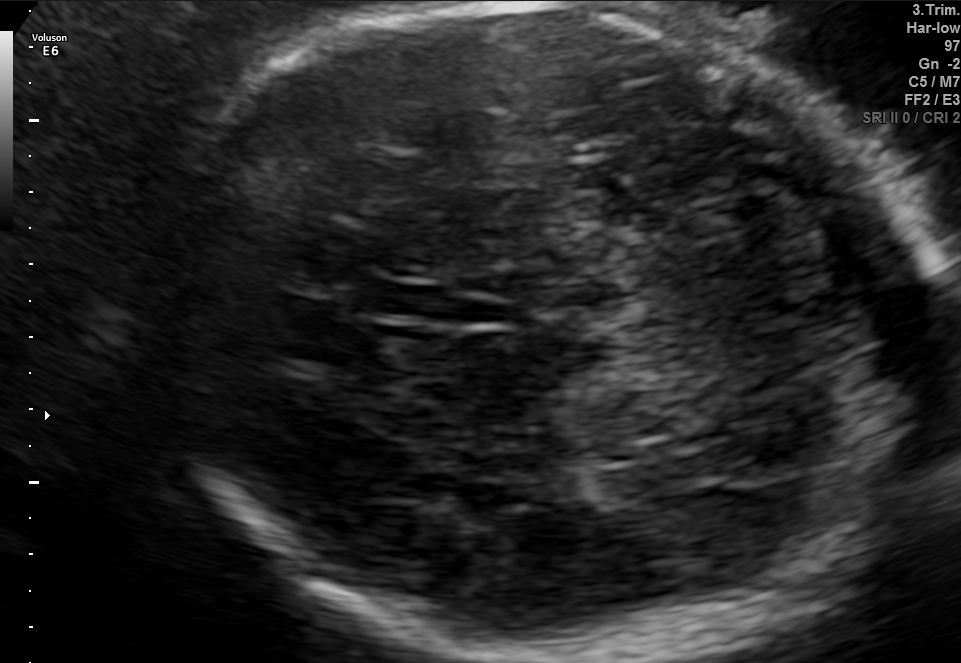
In this fetal brain, trans-thalamic plane, give the bounding box of the fetal head.

[147,5,940,656]